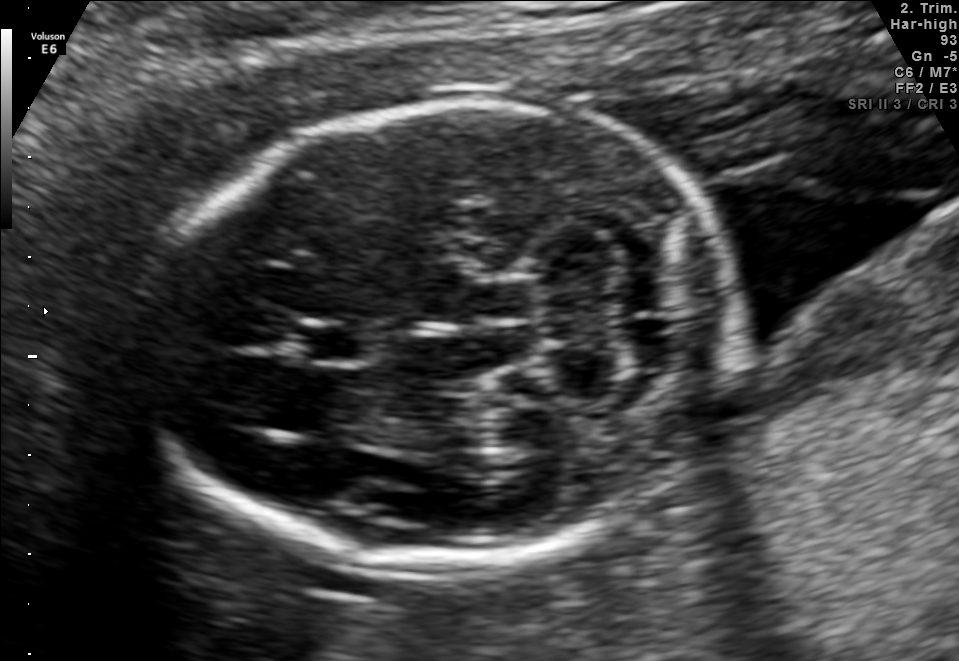
In this fetal brain, trans-cerebellum plane, give the bounding box of the fetal head.

[152,103,733,564]